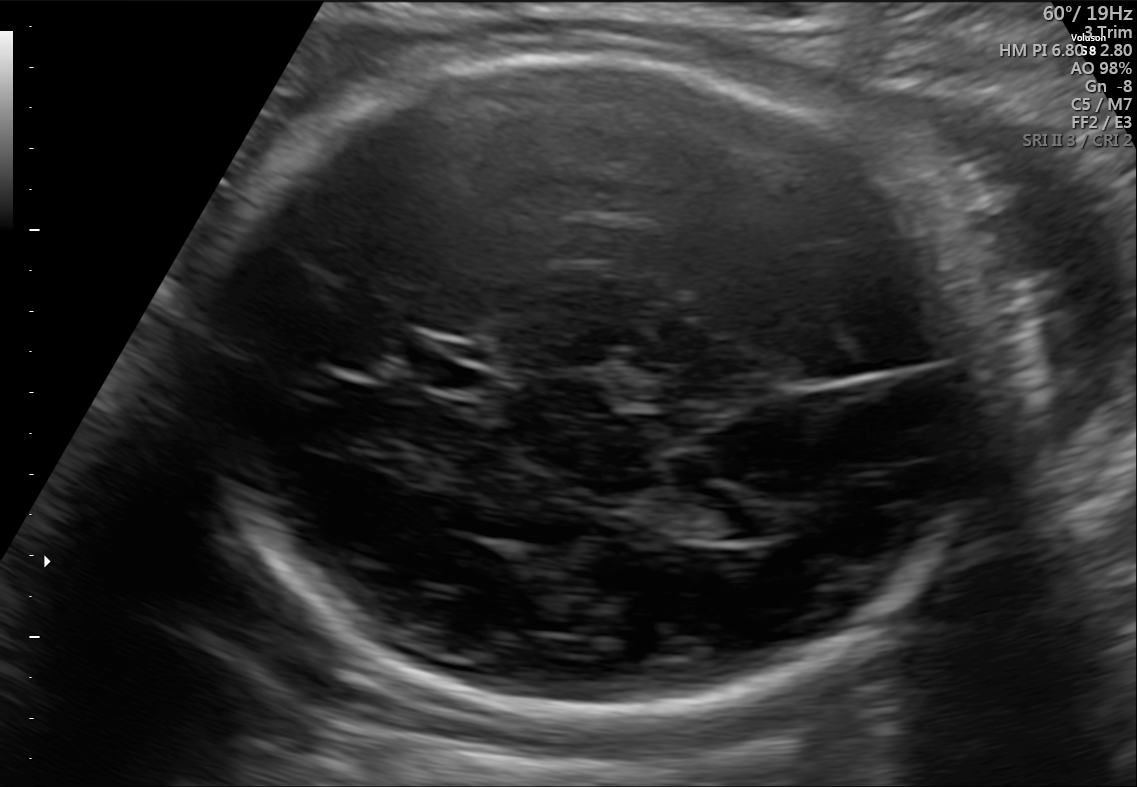
Fetal brain, trans-ventricular plane. Where is the lateral ventricle?

Lateral ventricle bounding box: [703,506,782,540]